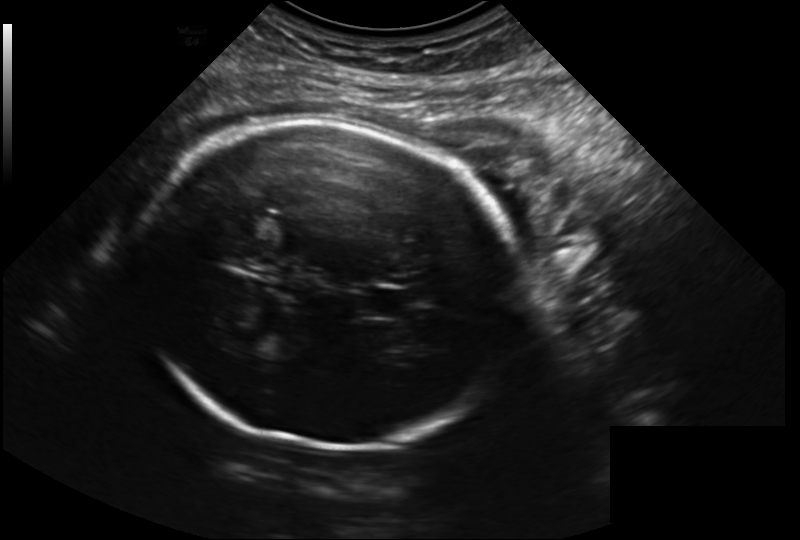
Fetal head ultrasound. Image width: 178.0 mm. Where is the fetal head?

Head bounding box: [138,123,526,448]